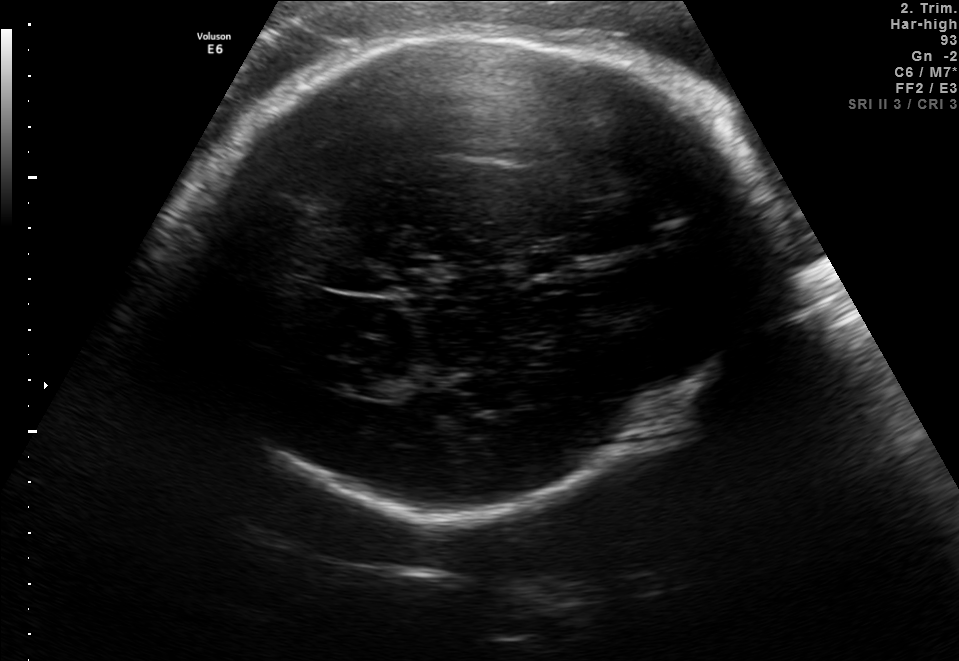
Fetal brain, trans-thalamic plane. Locate the fetal head and, if visible, the cavum septum pellucidum (CSP) and lateral ventricle (LV). Give bounding boxes as [x1,y1,x2,y2].

Head: [188,35,759,514]
CSP: [523,251,573,275]
Lateral ventricle: [341,363,410,403]